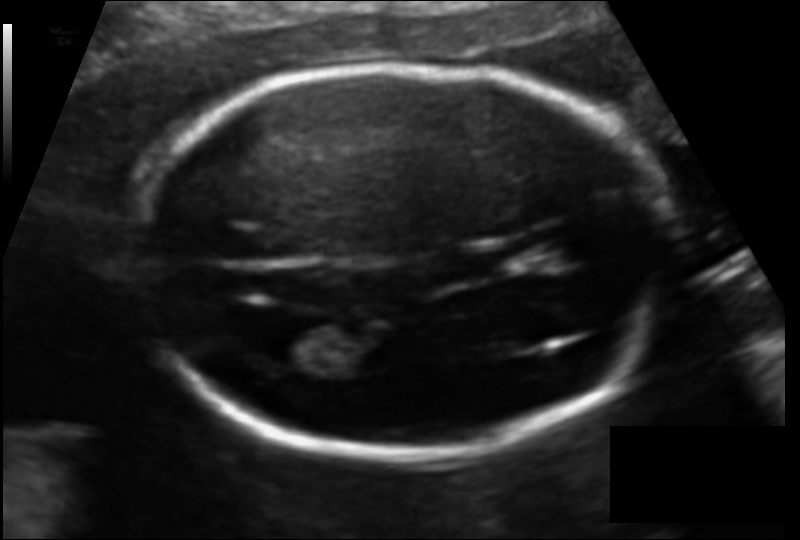
In this fetal head ultrasound, give the bounding box of the fetal head. Image width: 87.6 mm.

[132,65,675,454]